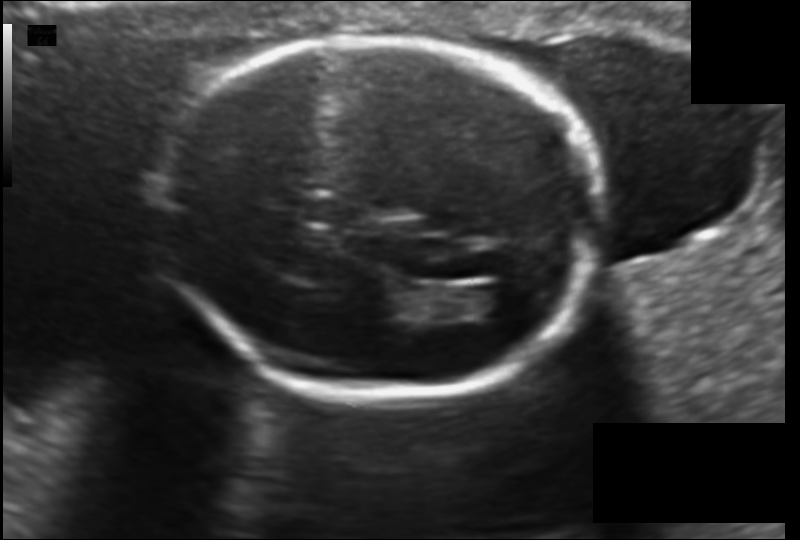
Fetal head ultrasound. Image width: 104.2 mm. Locate the lateral ventricle.

Lateral ventricle: [469,284,521,320]